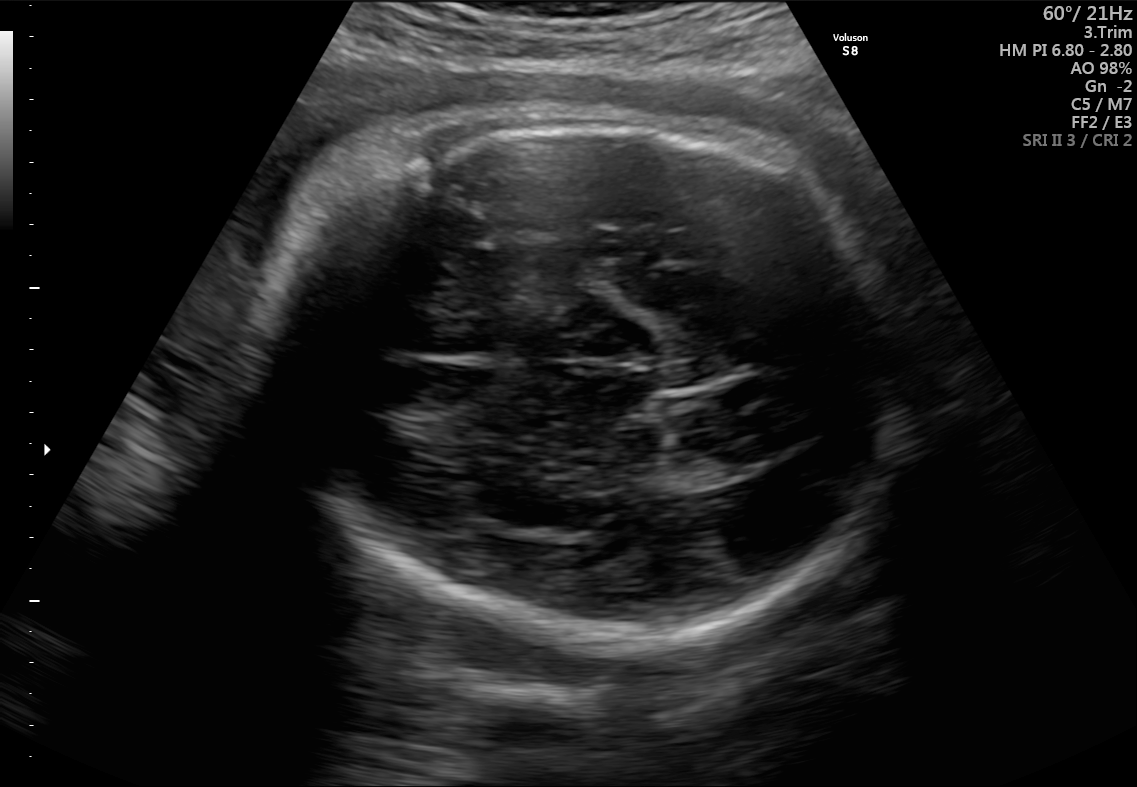
Fetal brain, trans-thalamic plane. Locate the lateral ventricle.

Lateral ventricle: [706,430,779,486]